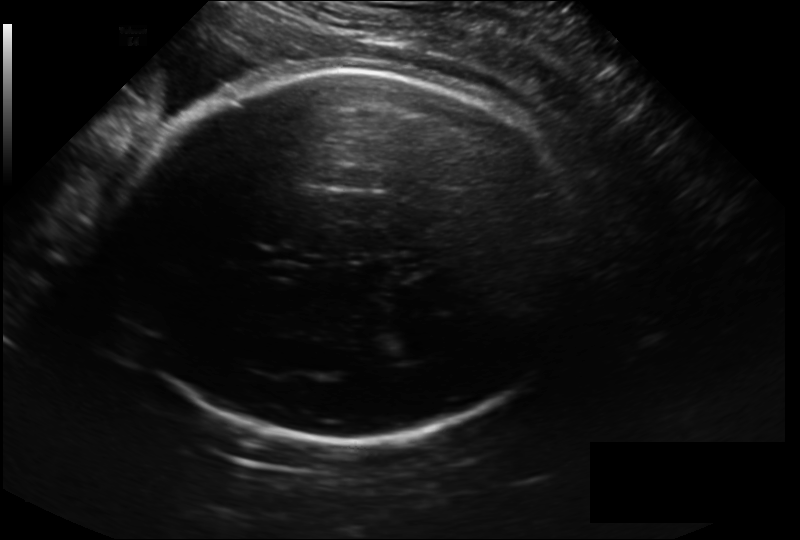
Fetal head ultrasound. Image width: 182.1 mm. Where is the fetal head?

Head bounding box: [116,70,582,442]